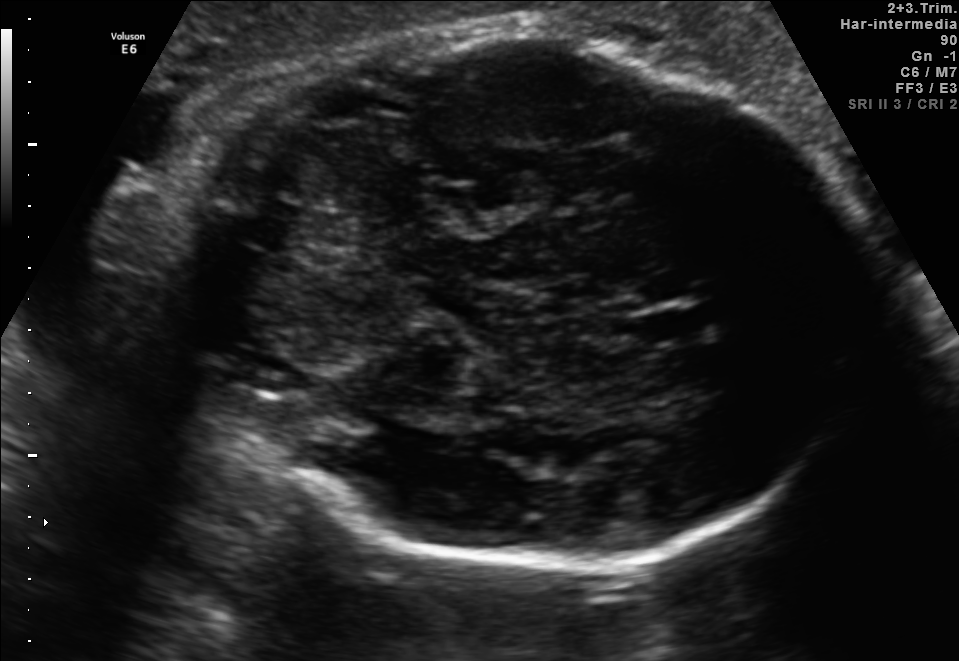
Fetal brain, trans-cerebellum plane. Locate the fetal head and, if visible, the cavum septum pellucidum (CSP) and lateral ventricle (LV). Give bounding boxes as [x1,y1,x2,y2].

Head: [171,30,856,569]
CSP: [625,297,709,355]